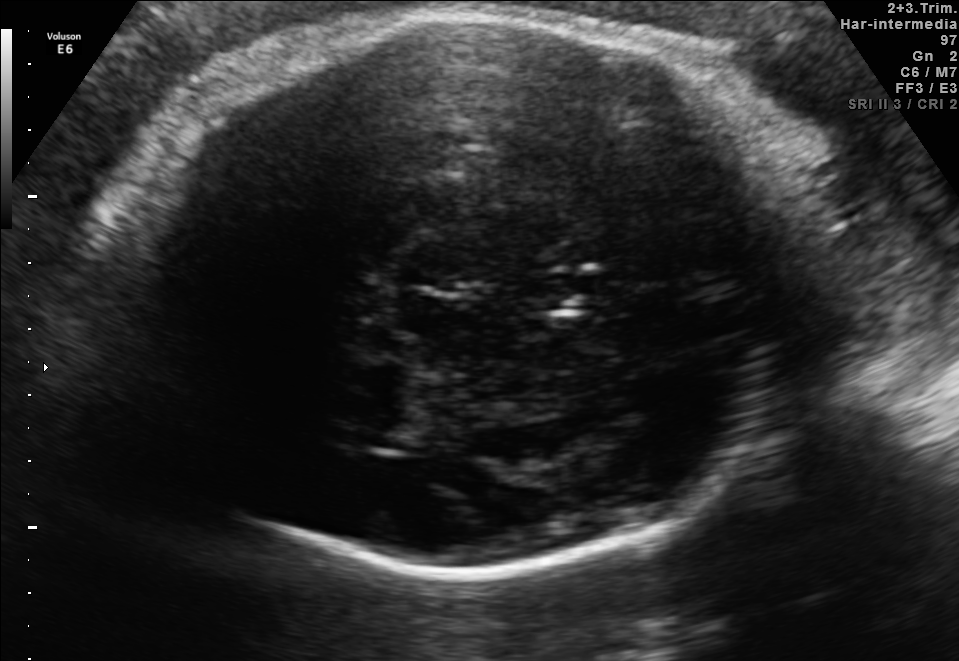
Fetal brain, trans-thalamic plane. Locate the fetal head and, if visible, the cavum septum pellucidum (CSP) and lateral ventricle (LV). Give bounding boxes as [x1,y1,x2,y2].

Head: [89,14,818,567]
CSP: [530,275,597,309]
Lateral ventricle: [346,413,430,452]